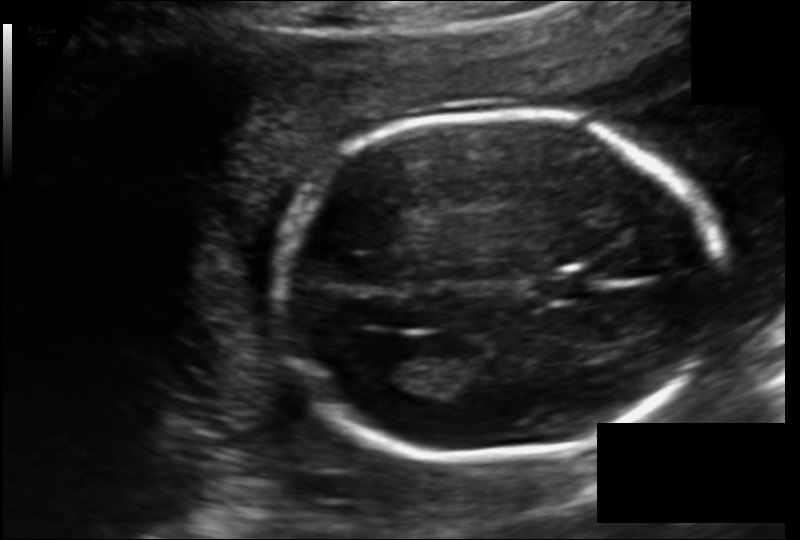
From this fetal ultrasound, estimate the head circumference (image width 107.8 mm).

Head circumference: 172.0 mm.